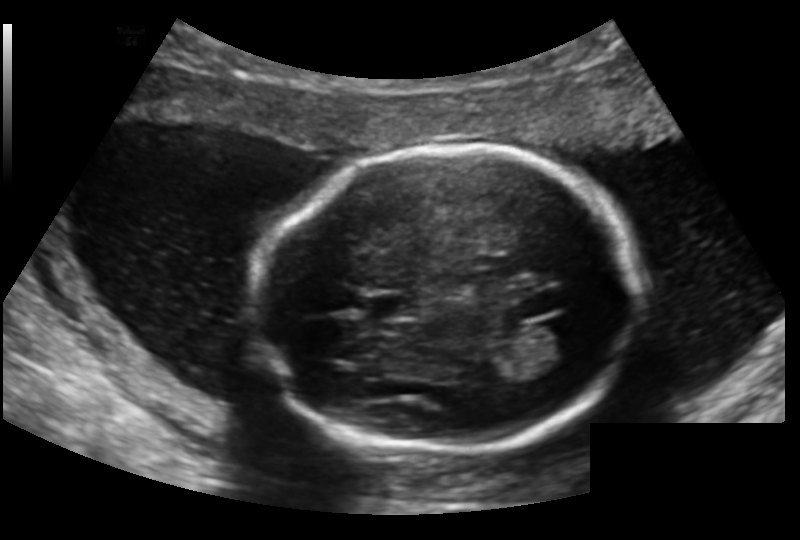
In this fetal head ultrasound, give the bounding box of the lateral ventricle. Image width: 127.4 mm.

[531,313,595,366]